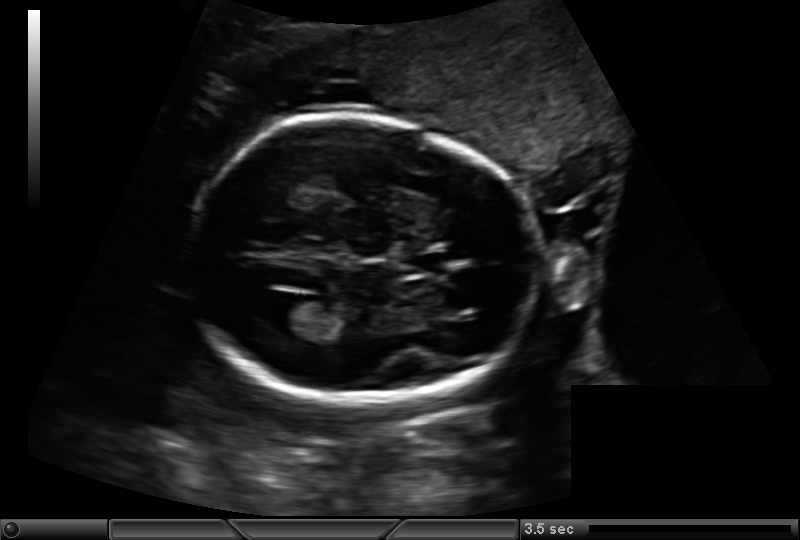
In this fetal head ultrasound, give the bounding box of the lateral ventricle. Image width: 126.8 mm.

[263,293,315,336]